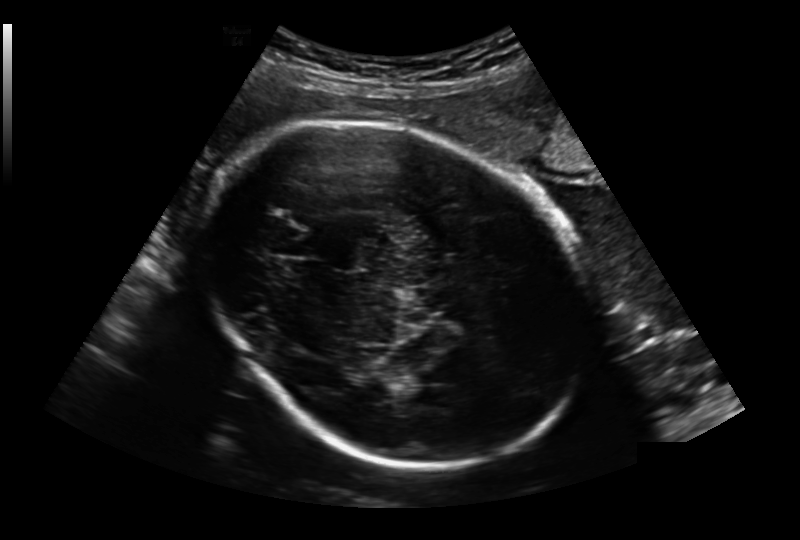
What is the fetal head circumference? Image width is 188.7 mm.

272.9 mm